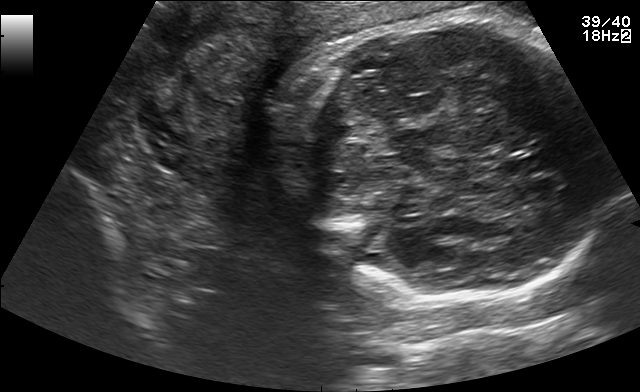
This is a 2D ultrasound frame. Does it show fetal abdomen, fetal brain, fetal femur, fetal thorax, maternal cervix, or other? If it's fetal brain and one of the three standard brain planes (trans-thalamic, trans-cerebellum, trans-ventricular), name which.

Fetal brain